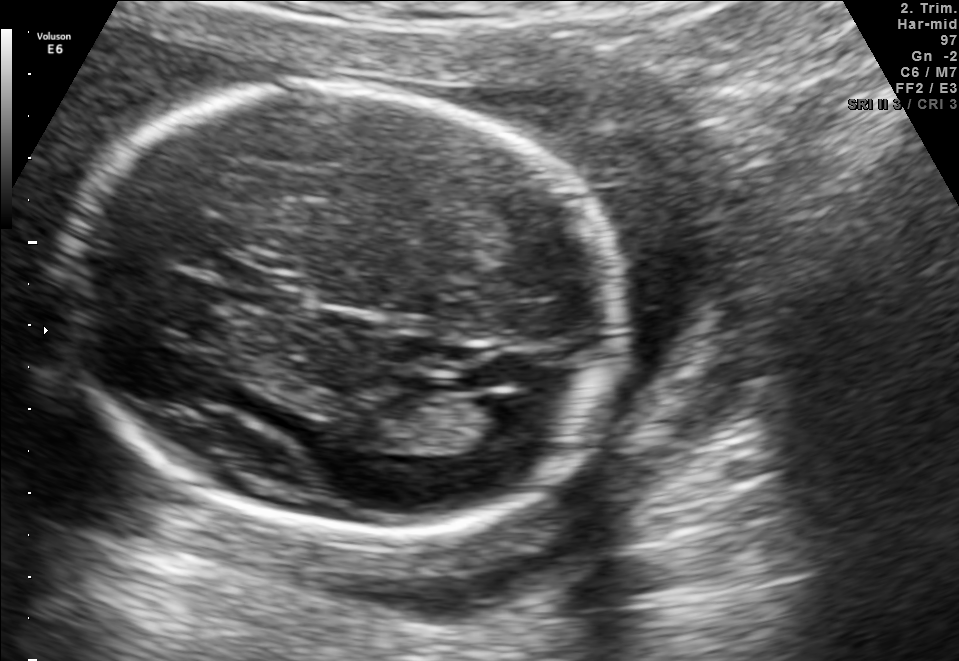
In this fetal brain, trans-ventricular plane, give bounding boxes for the head outline, cavum septum pellucidum (CSP), and lateral ventricle (LV), where visible.

Head: [50,75,633,540]
CSP: [229,265,305,315]
Lateral ventricle: [478,388,558,443]